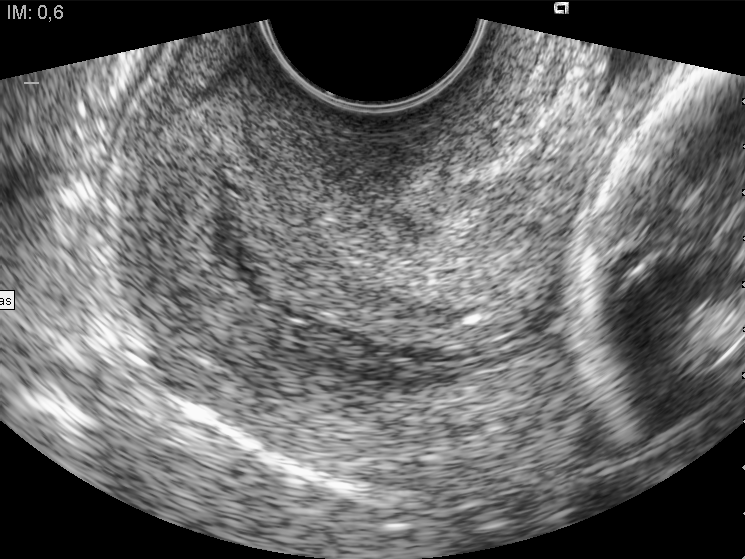
This is a 2D ultrasound frame. Does it show fetal abdomen, fetal brain, fetal femur, fetal thorax, maternal cervix, or other? If it's fetal brain and one of the three standard brain planes (trans-thalamic, trans-cerebellum, trans-ventricular), name which.

Maternal cervix